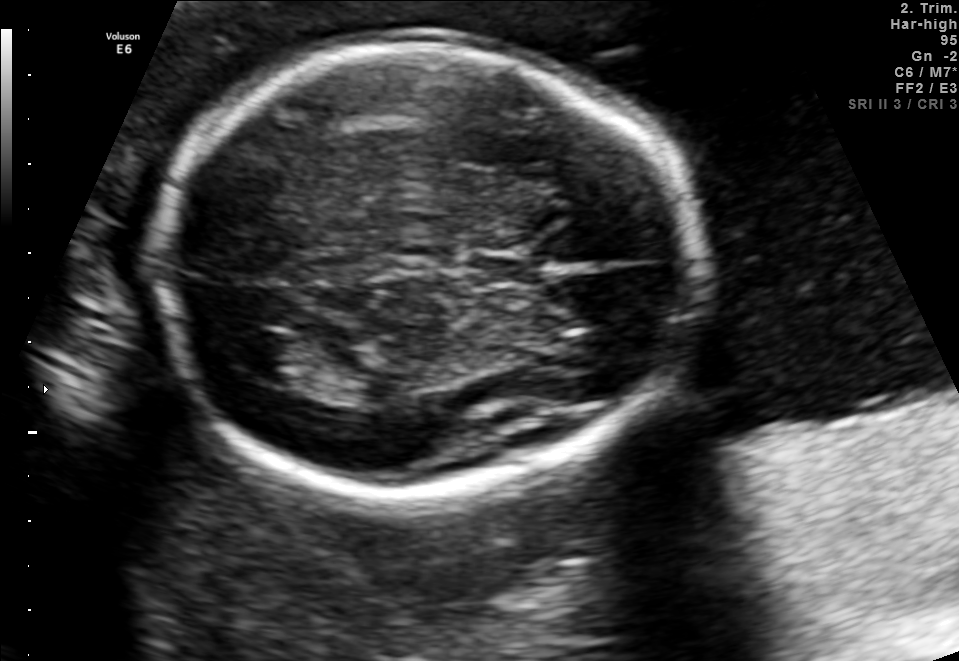
Fetal brain, trans-thalamic plane. Locate the cavum septum pellucidum.

CSP: [471,252,535,285]